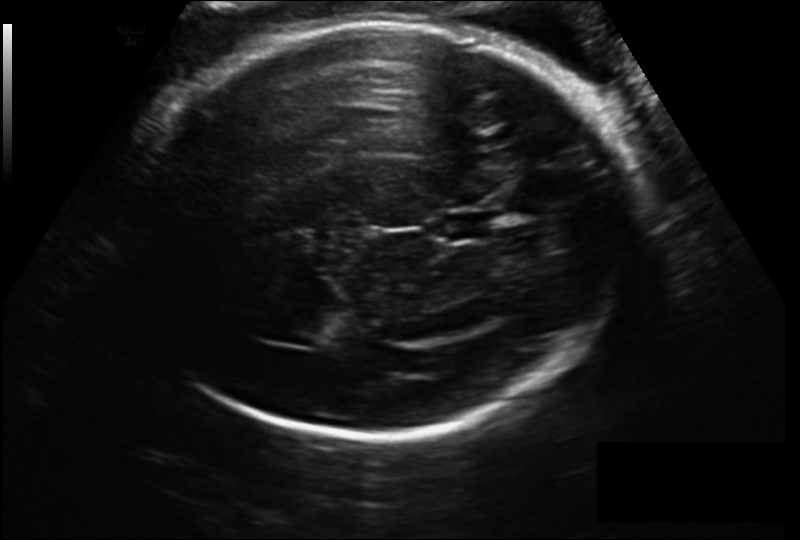
In this fetal head ultrasound, give the bounding box of the fetal head. Image width: 164.9 mm.

[127,20,625,435]